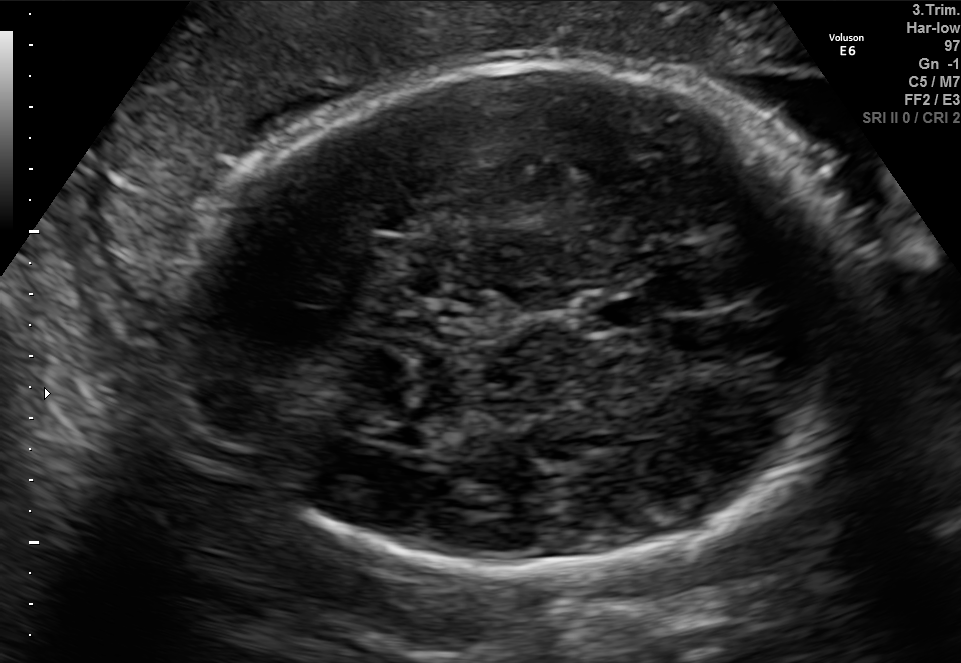
Fetal brain, trans-thalamic plane. Where is the lateral ventricle?

Lateral ventricle bounding box: [344,407,432,450]